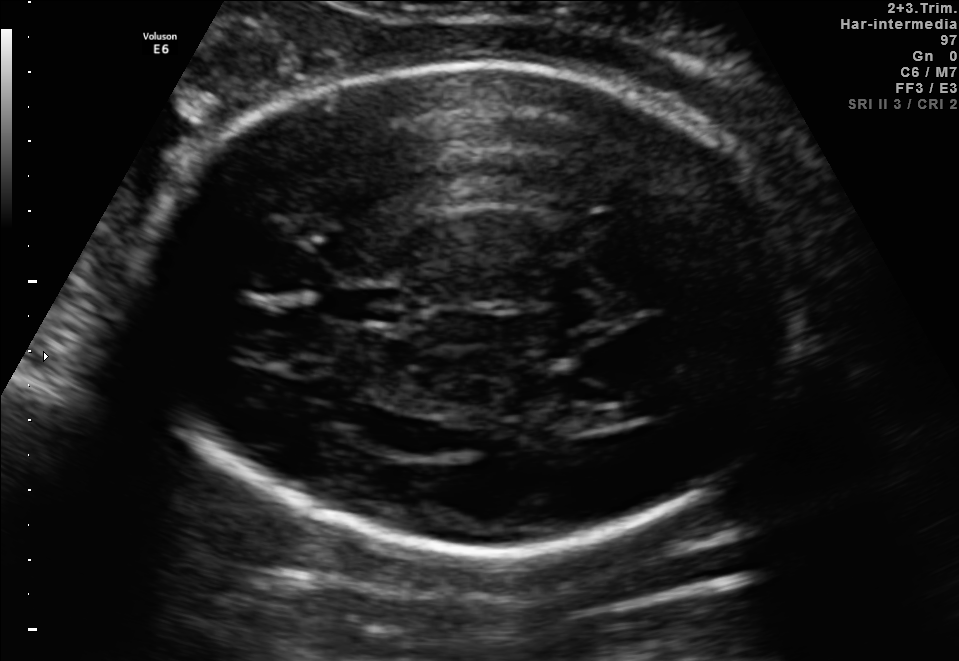
Fetal brain, trans-ventricular plane. Where is the cavum septum pellucidum?

CSP bounding box: [318,283,412,327]